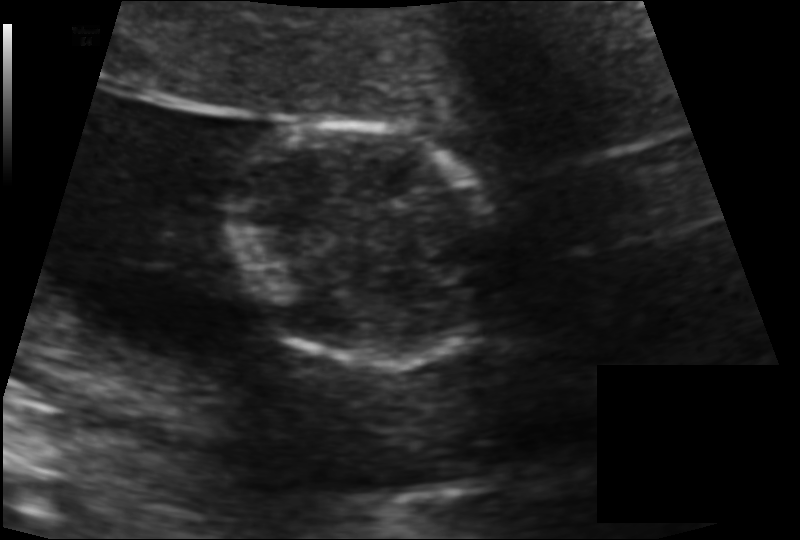
Fetal head ultrasound. Image width: 91.8 mm. Give [x1,y1,x2,y2] bounding boxes for each visible structure among: fetal head, CSP, LV.

Head: [223,122,494,368]